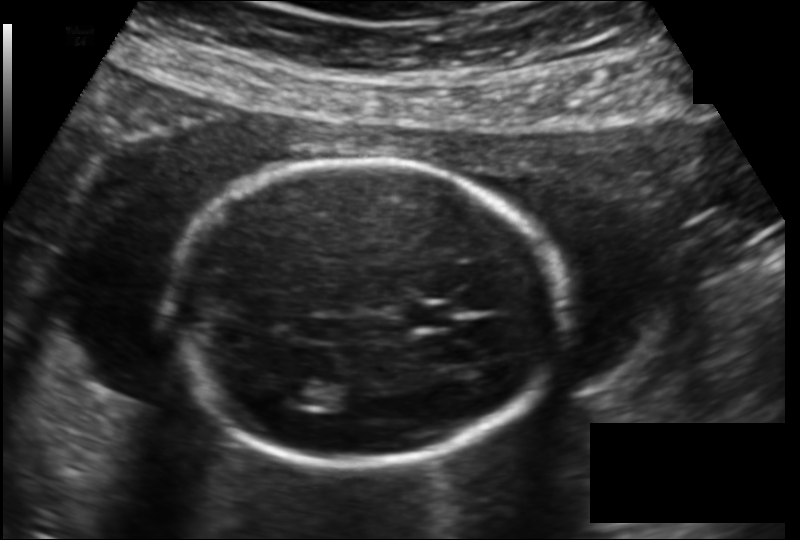
Estimate the fetal head circumference from this 2D ultrasound. Image width: 119.1 mm.

Head circumference: 171.3 mm.